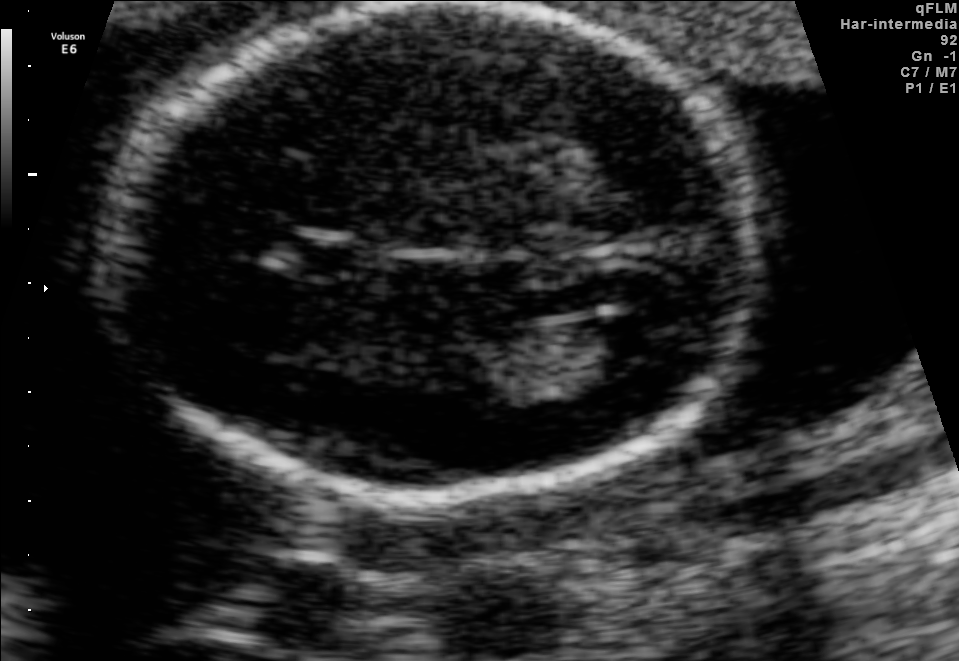
Fetal brain, trans-ventricular plane. Give [x1,y1,x2,y2] bounding boxes for each visible structure among: fetal head, CSP, LV.

Head: [92,3,771,512]
CSP: [279,234,370,278]
Lateral ventricle: [577,301,677,376]